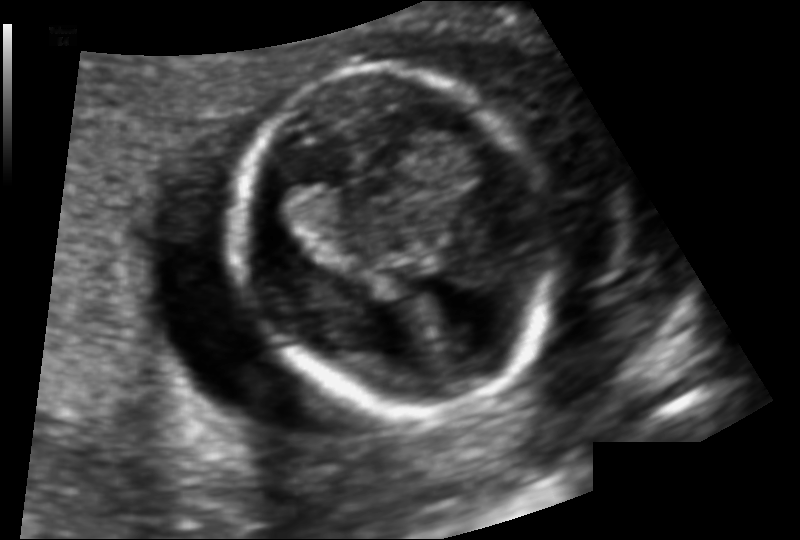
Fetal head ultrasound. Image width: 85.7 mm. Where is the fetal head?

Head bounding box: [234,63,546,410]